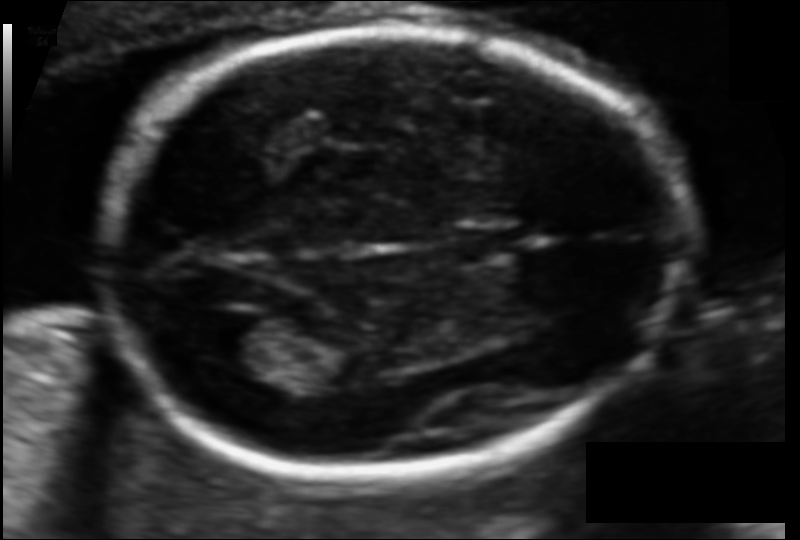
In this fetal head ultrasound, give the bounding box of the cavum septum pellucidum. Image width: 77.8 mm.

[458,224,520,263]